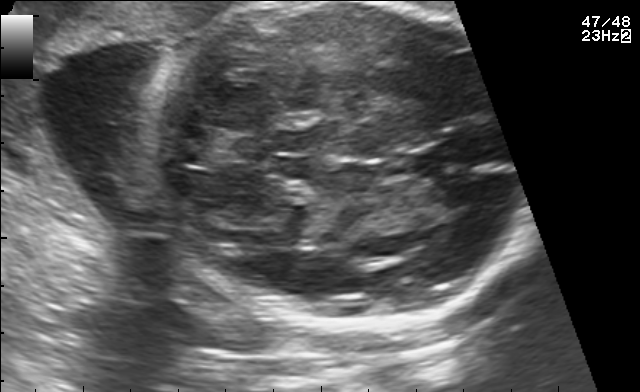
Which standard ultrasound plane is shown: fetal abdomen, fetal brain, fetal femur, fetal thorax, maternal cervix, or other? If it's fetal brain and one of the three standard brain planes (trans-thalamic, trans-cerebellum, trans-ventricular), name which.

Fetal brain (trans-thalamic plane)